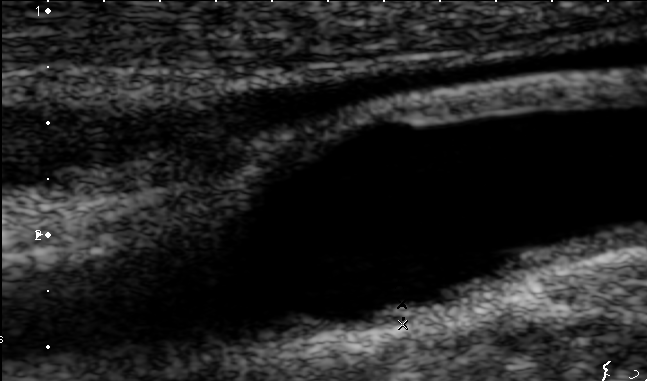
Which standard ultrasound plane is shown: fetal abdomen, fetal brain, fetal femur, fetal thorax, maternal cervix, or other? If it's fetal brain and one of the three standard brain planes (trans-thalamic, trans-cerebellum, trans-ventricular), name which.

Other